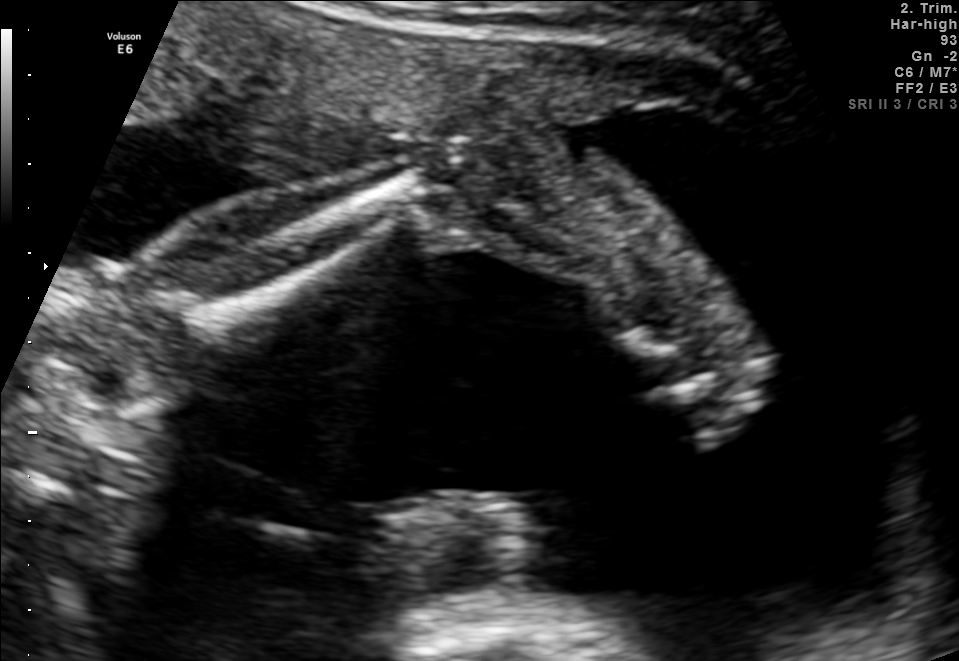
This is a 2D ultrasound frame. Does it show fetal abdomen, fetal brain, fetal femur, fetal thorax, maternal cervix, or other? If it's fetal brain and one of the three standard brain planes (trans-thalamic, trans-cerebellum, trans-ventricular), name which.

Other